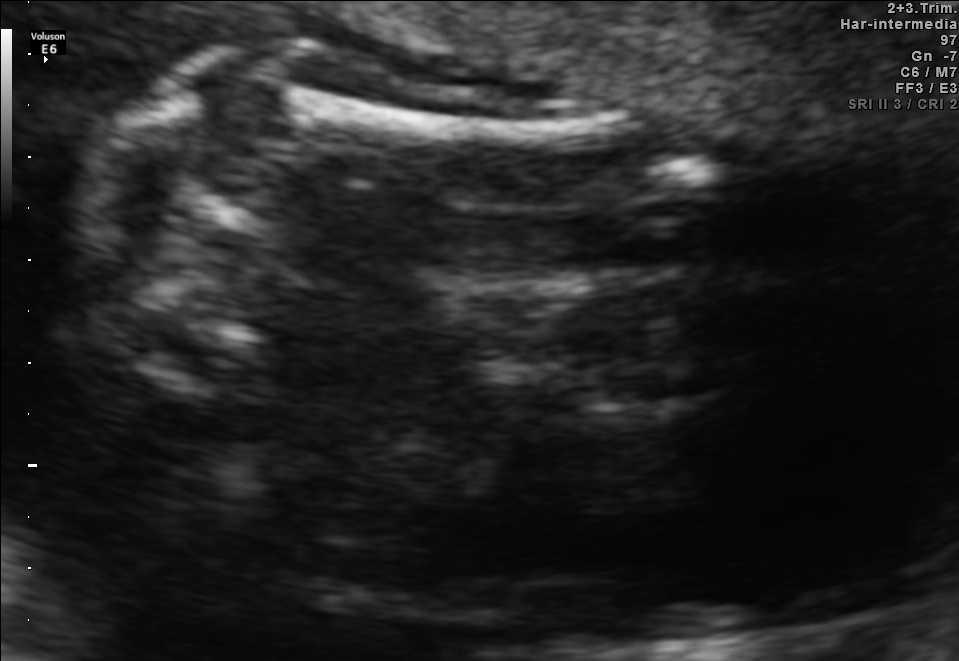
This is a 2D ultrasound frame. Does it show fetal abdomen, fetal brain, fetal femur, fetal thorax, maternal cervix, or other? If it's fetal brain and one of the three standard brain planes (trans-thalamic, trans-cerebellum, trans-ventricular), name which.

Fetal femur